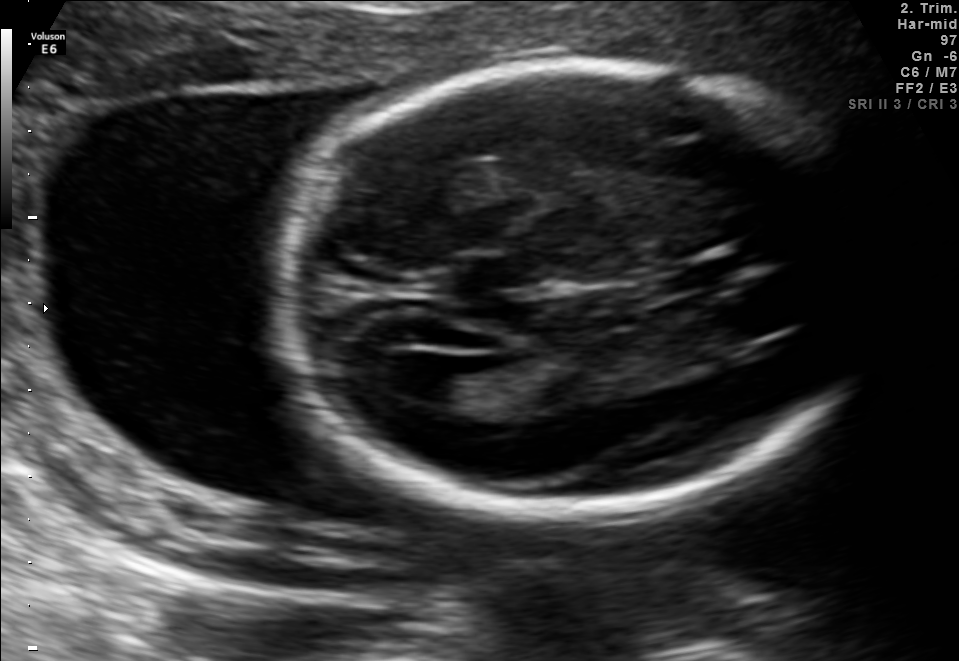
Fetal brain, trans-ventricular plane. Give [x1,y1,x2,y2] bounding boxes for each visible structure among: fetal head, CSP, LV.

Head: [264,53,891,526]
CSP: [663,256,735,295]
Lateral ventricle: [379,348,463,404]